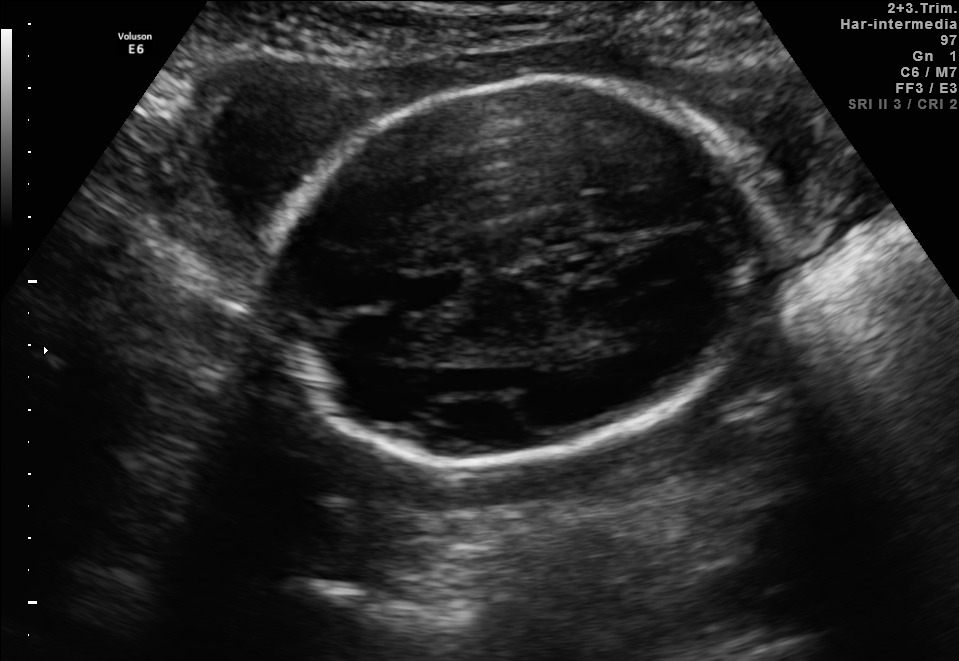
Fetal brain, trans-thalamic plane. Where is the fetal head?

Head bounding box: [264,80,763,469]